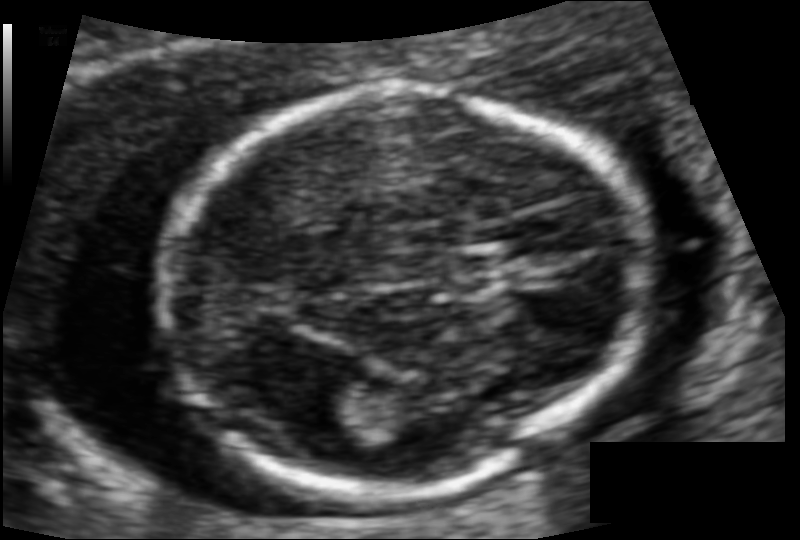
Measure the fetal head circumference shown in this ultrasound image. Image width: 66.5 mm.

Head circumference: 121.5 mm.